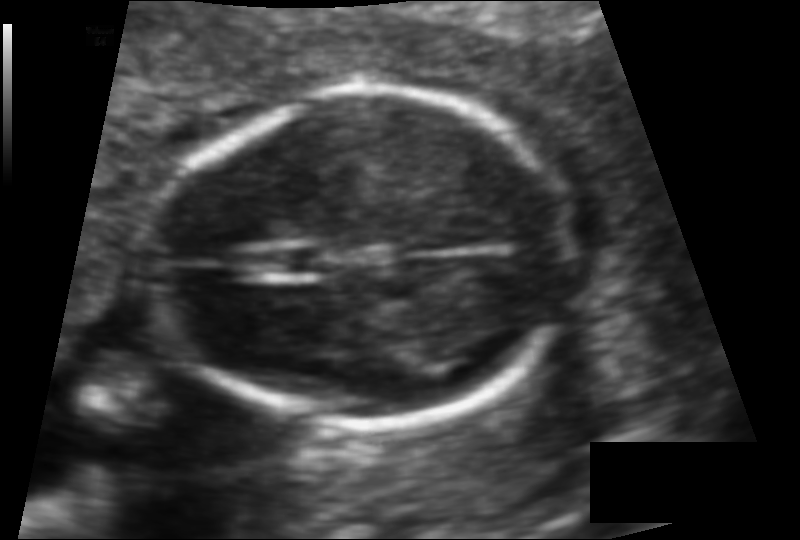
Estimate the fetal head circumference from this 2D ultrasound.

Head circumference: 120.3 mm (image width 75.5 mm).